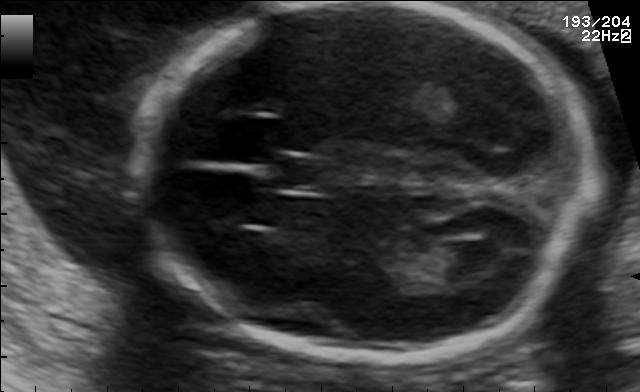
Fetal brain, trans-ventricular plane. Where is the fetal head?

Head bounding box: [125,3,604,363]